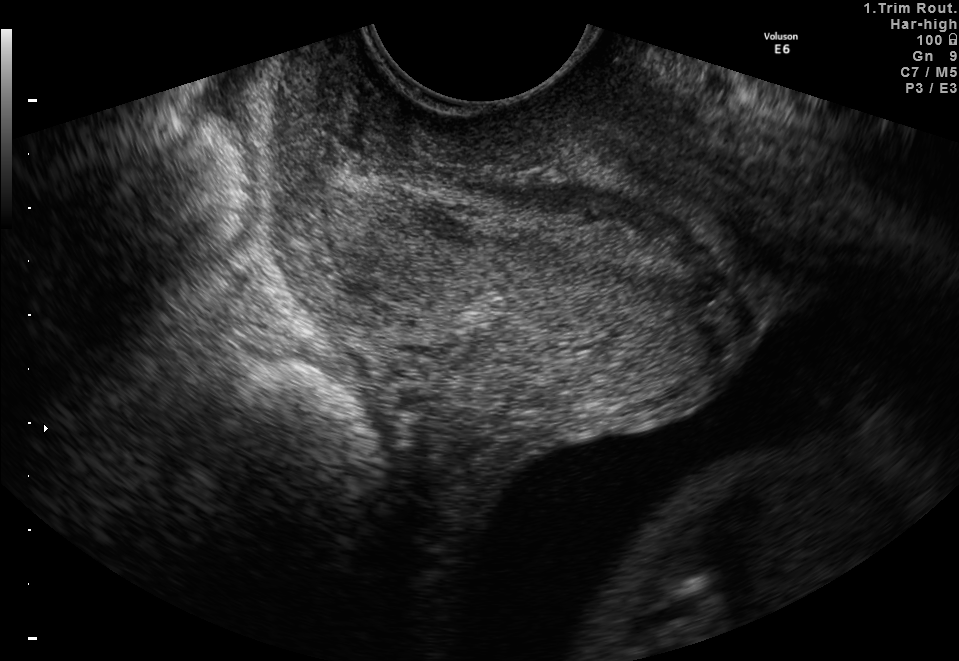
Classify this ultrasound image as one of these — fetal abdomen, fetal brain, fetal femur, fetal thorax, maternal cervix, or other. If it's fetal brain and one of the three standard brain planes (trans-thalamic, trans-cerebellum, trans-ventricular), name which.

Maternal cervix